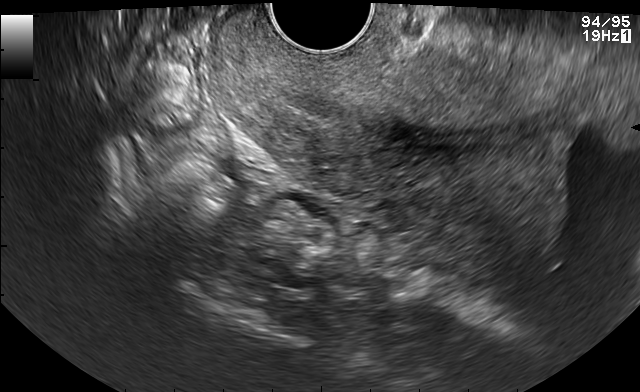
This is a 2D ultrasound frame. Does it show fetal abdomen, fetal brain, fetal femur, fetal thorax, maternal cervix, or other? If it's fetal brain and one of the three standard brain planes (trans-thalamic, trans-cerebellum, trans-ventricular), name which.

Maternal cervix